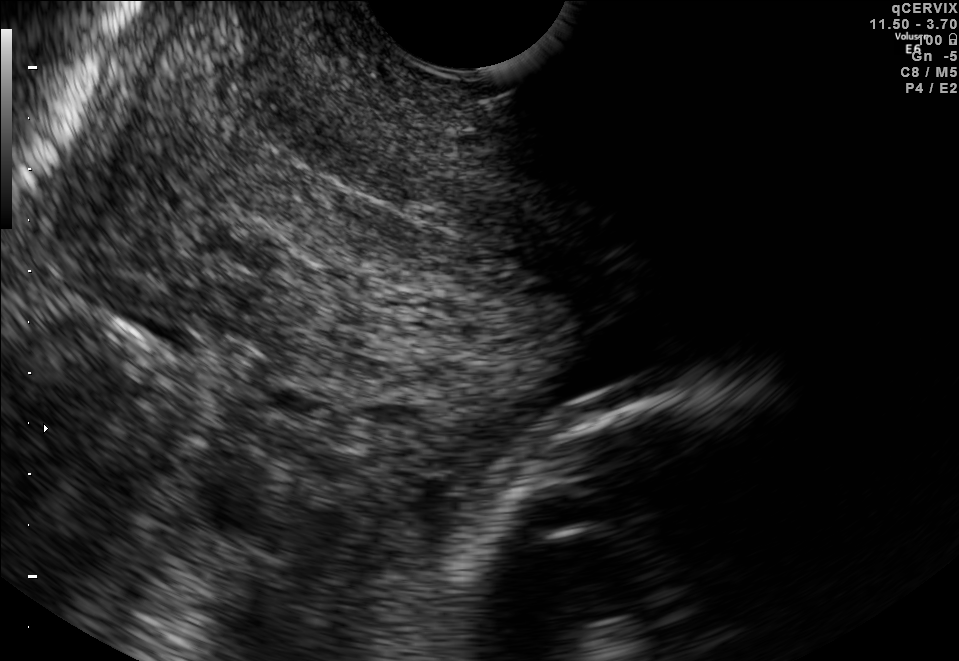
This is a 2D ultrasound frame. Does it show fetal abdomen, fetal brain, fetal femur, fetal thorax, maternal cervix, or other? If it's fetal brain and one of the three standard brain planes (trans-thalamic, trans-cerebellum, trans-ventricular), name which.

Maternal cervix